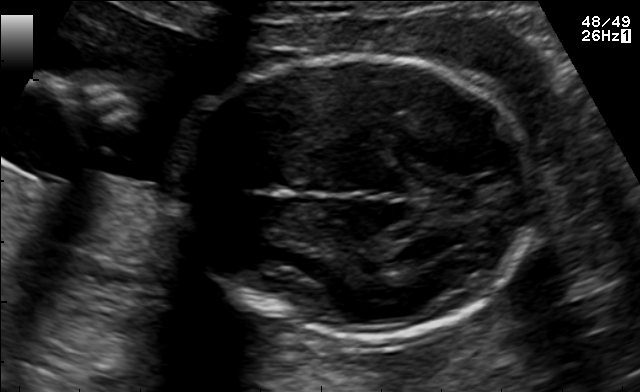
Fetal brain, trans-thalamic plane. Locate the fetal head and, if visible, the cavum septum pellucidum (CSP) and lateral ventricle (LV). Give bounding boxes as [x1,y1,x2,y2].

Head: [182,56,537,340]